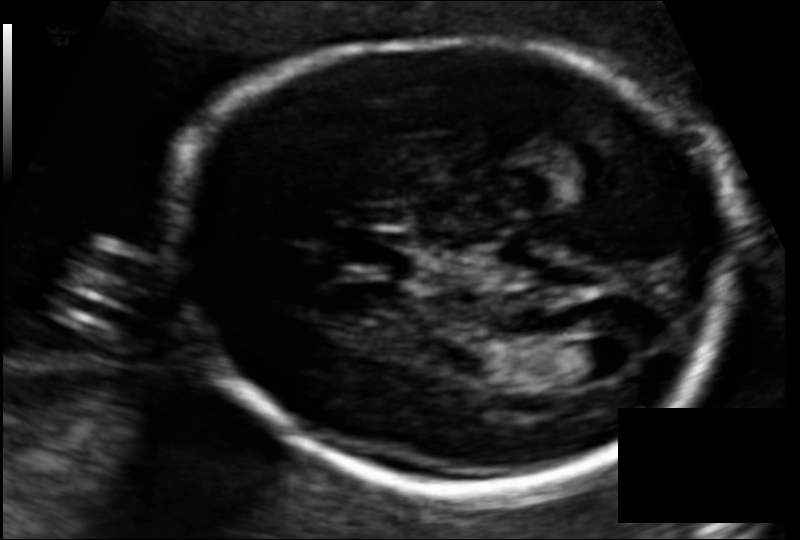
Fetal head ultrasound. Image width: 86.4 mm. Locate the cavum septum pellucidum.

CSP: [342,228,416,277]